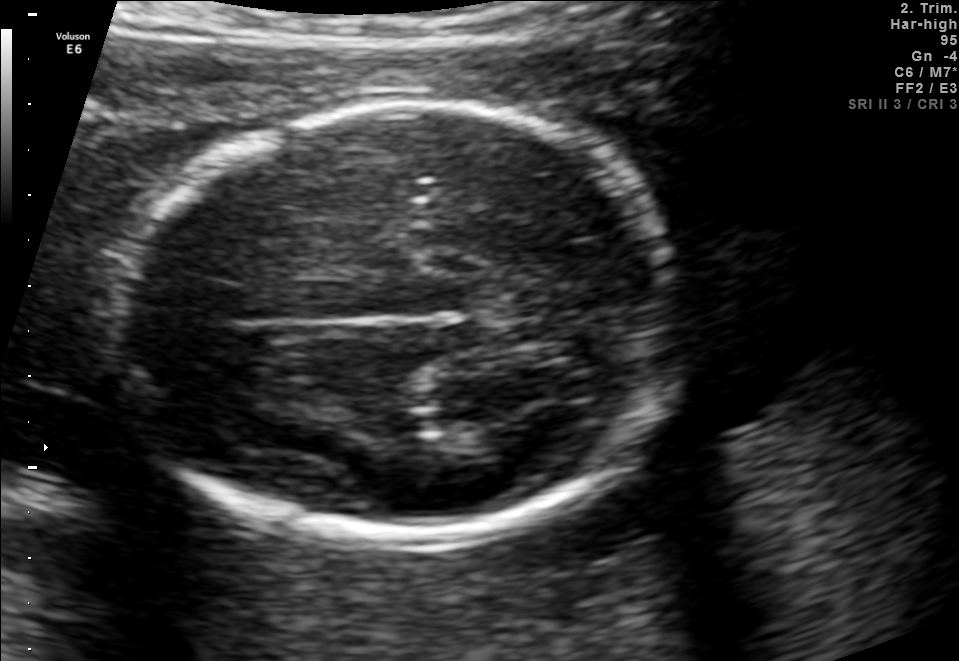
In this fetal brain, trans-thalamic plane, give bounding boxes for the head outline, cavum septum pellucidum (CSP), and lateral ventricle (LV), where visible.

Head: [115,107,678,540]
Lateral ventricle: [465,411,549,458]